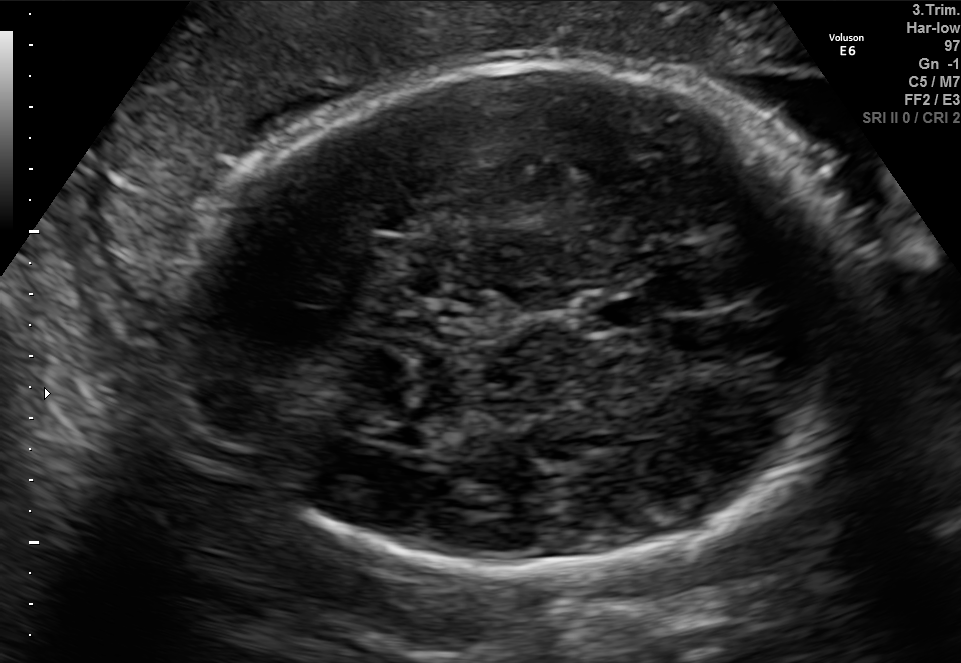
In this fetal brain, trans-thalamic plane, give the bounding box of the cavum septum pellucidum.

[580,291,645,331]